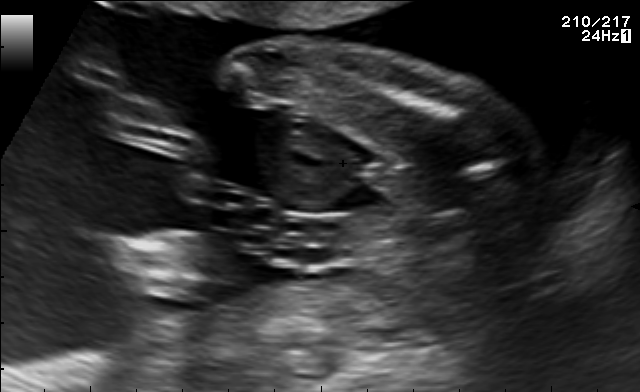
Which standard ultrasound plane is shown: fetal abdomen, fetal brain, fetal femur, fetal thorax, maternal cervix, or other? If it's fetal brain and one of the three standard brain planes (trans-thalamic, trans-cerebellum, trans-ventricular), name which.

Other